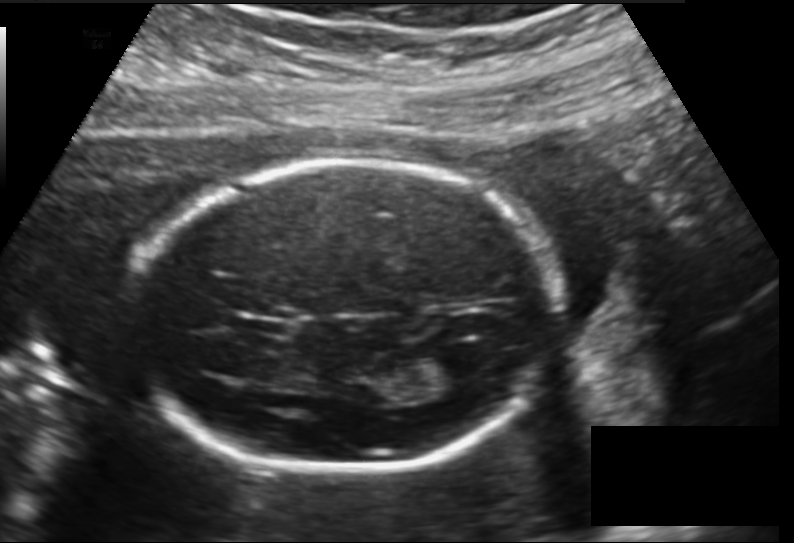
Measure the fetal head circumference shown in this ultrasound image. Image width: 124.7 mm.

Head circumference: 188.8 mm.